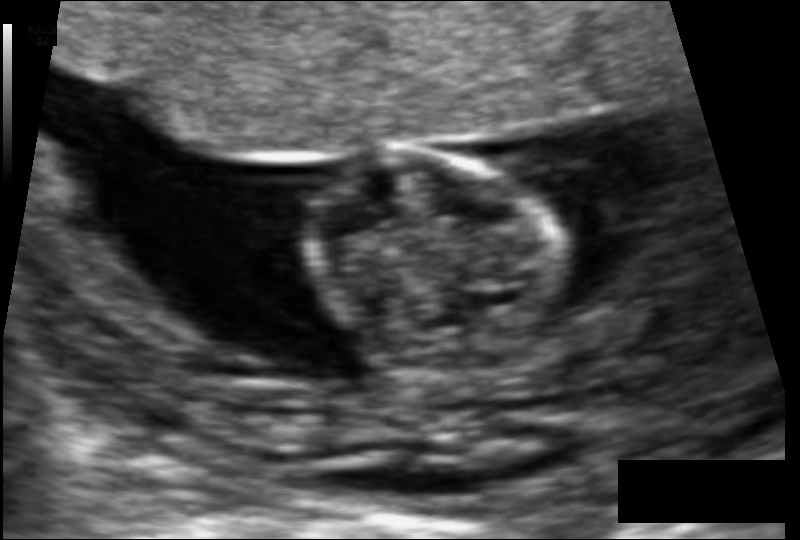
In this fetal head ultrasound, give the bounding box of the fetal head. Image width: 63.2 mm.

[306,150,571,377]